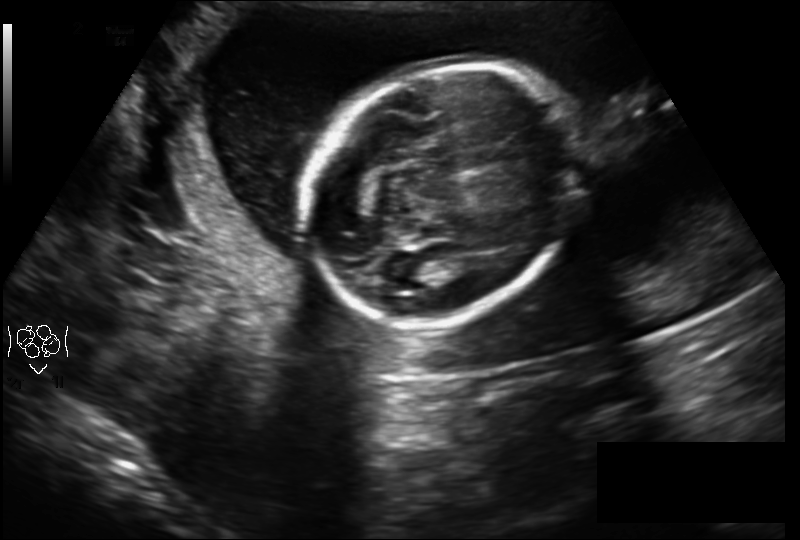
Fetal head ultrasound. Image width: 167.6 mm. Where is the fetal head?

Head bounding box: [306,64,582,321]